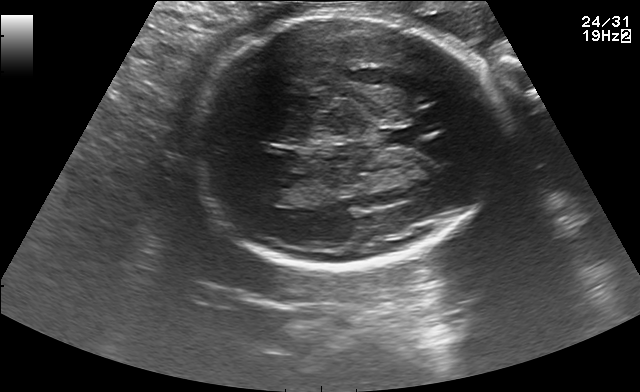
In this fetal brain, trans-thalamic plane, give the bounding box of the fetal head.

[193,12,495,269]